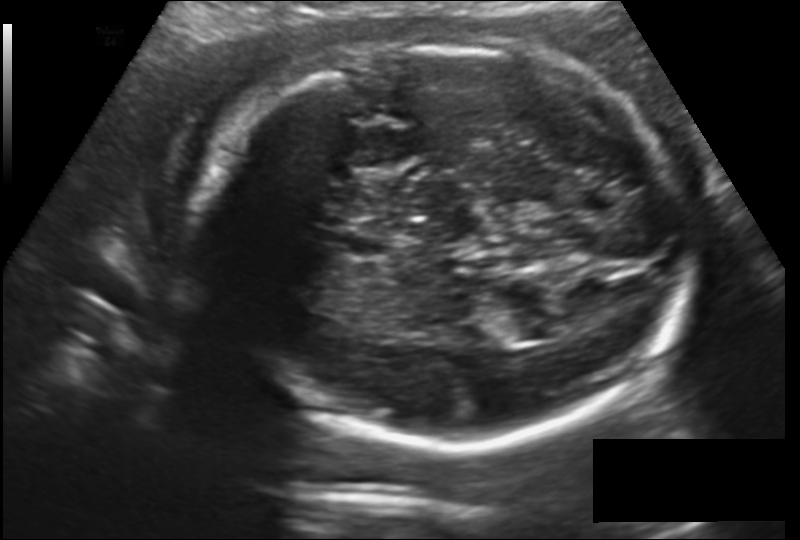
Fetal head ultrasound. Image width: 142.0 mm. Locate the fetal head and, if visible, the cavum septum pellucidum (CSP) and lateral ventricle (LV). Give bounding boxes as [x1,y1,x2,y2].

Head: [195,47,697,445]